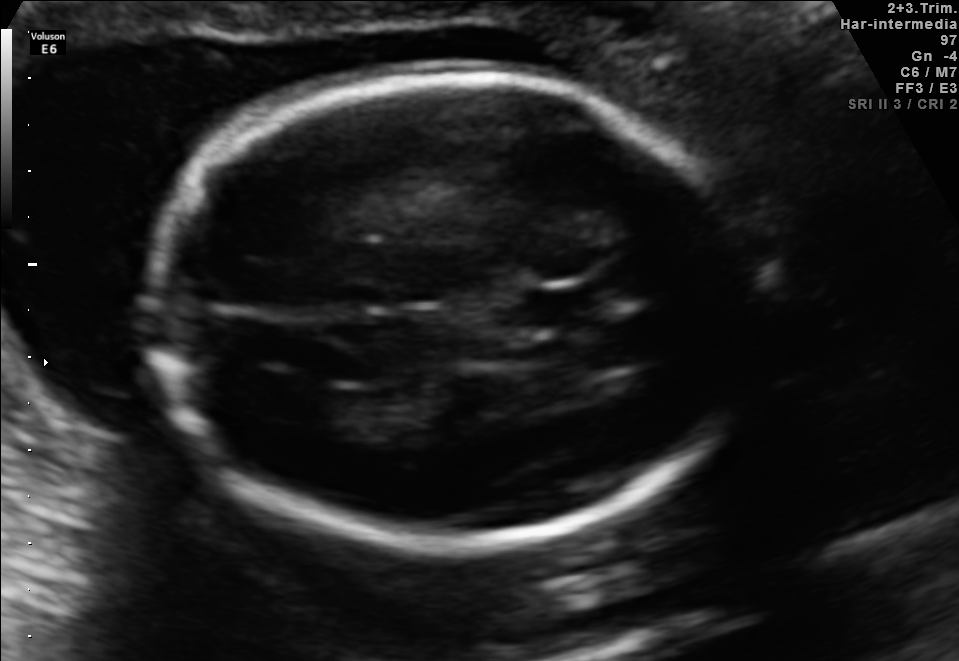
Fetal brain, trans-ventricular plane. Give [x1,y1,x2,y2] bounding boxes for each visible structure among: fetal head, CSP, LV.

Head: [135,68,776,553]
CSP: [517,291,601,329]
Lateral ventricle: [270,377,345,434]